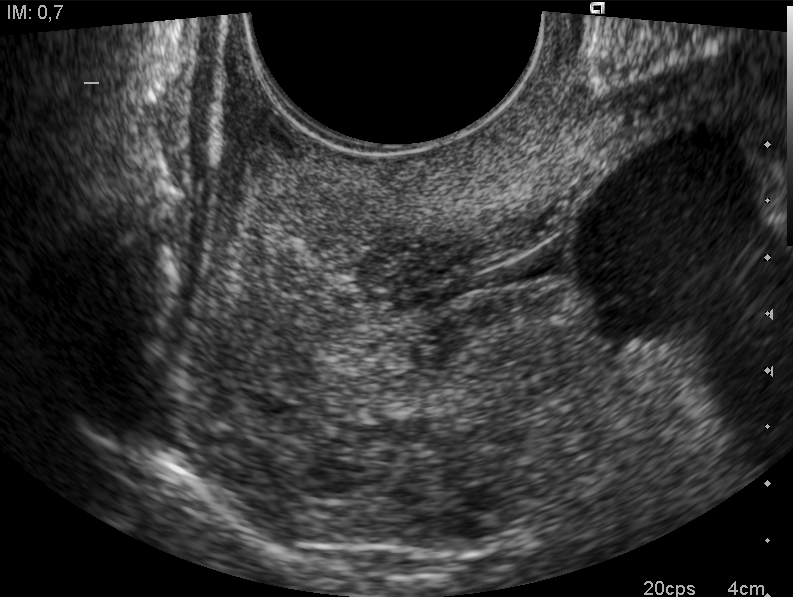
Identify the standard plane in this ultrasound image: fetal abdomen, fetal brain, fetal femur, fetal thorax, maternal cervix, or other. If it's fetal brain and one of the three standard brain planes (trans-thalamic, trans-cerebellum, trans-ventricular), name which.

Maternal cervix